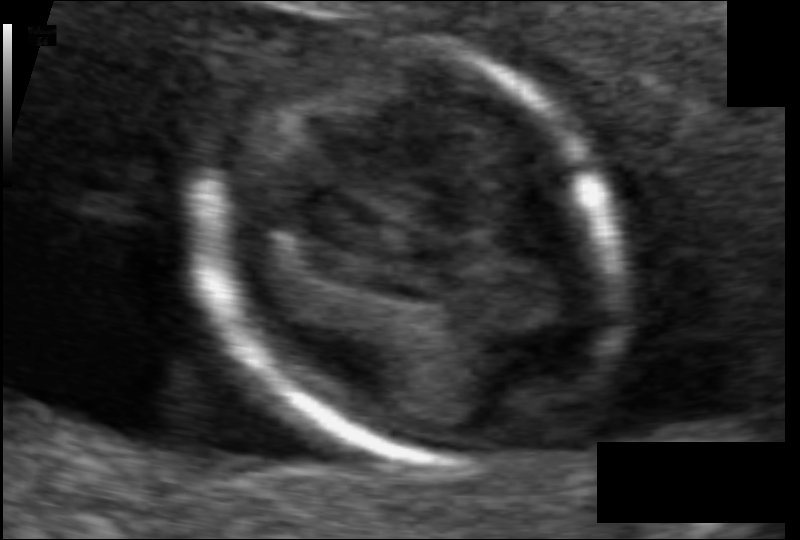
What is the fetal head circumference? Image width is 48.9 mm.

82.6 mm